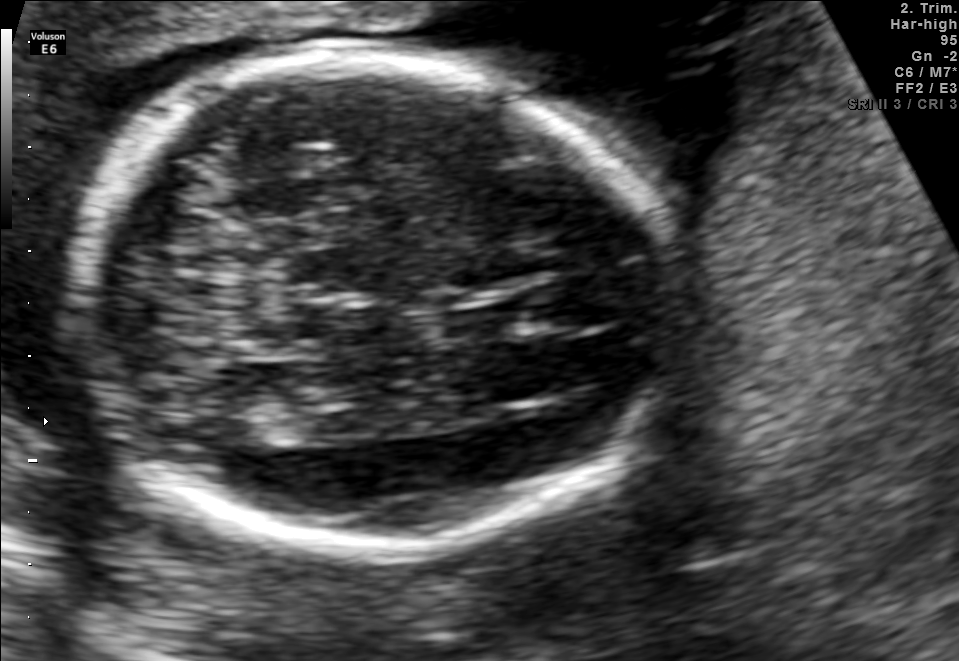
Identify the standard plane in this ultrasound image: fetal abdomen, fetal brain, fetal femur, fetal thorax, maternal cervix, or other. If it's fetal brain and one of the three standard brain planes (trans-thalamic, trans-cerebellum, trans-ventricular), name which.

Fetal brain (trans-thalamic plane)